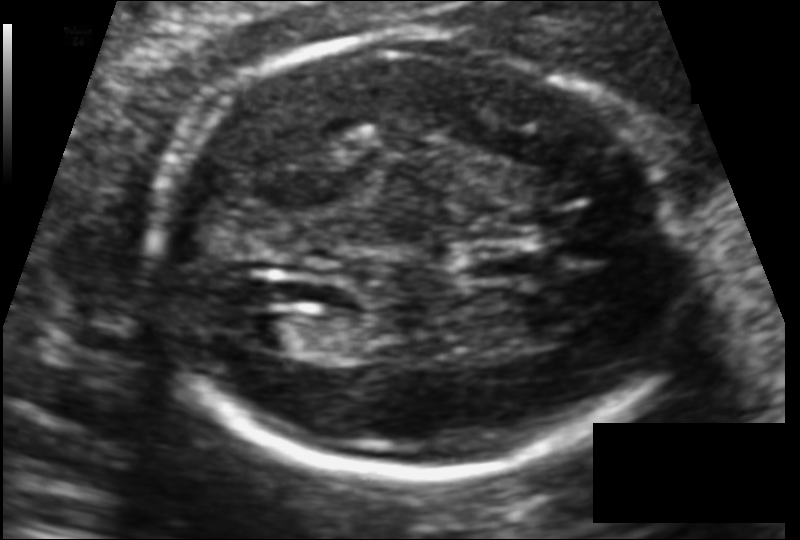
Fetal head ultrasound. Image width: 88.1 mm. Locate the cavum septum pellucidum.

CSP: [461,250,530,285]